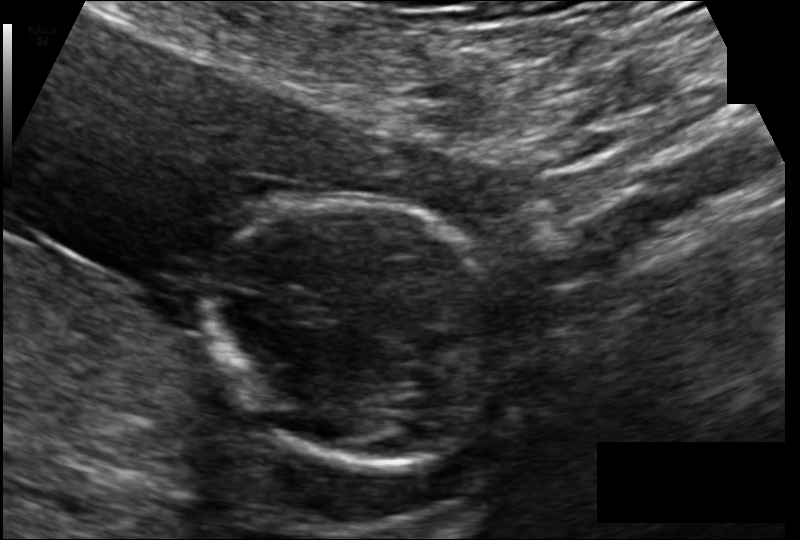
Fetal head ultrasound. Image width: 81.2 mm. Give [x1,y1,x2,y2] bounding boxes for each visible structure among: fetal head, CSP, LV.

Head: [201,200,534,466]